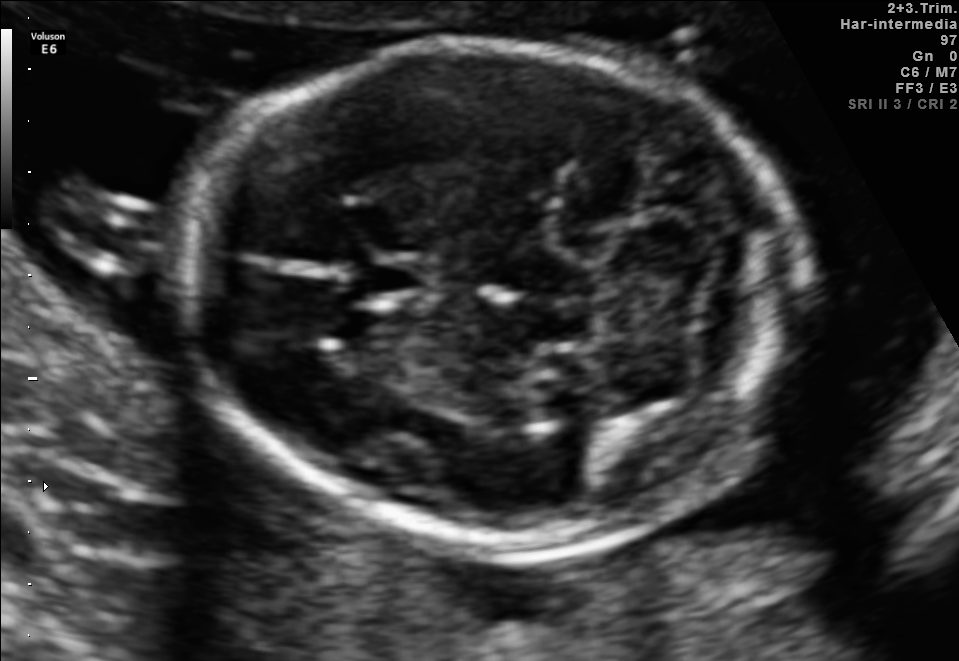
Fetal brain, trans-cerebellum plane. Where is the fetal head?

Head bounding box: [183,44,808,543]